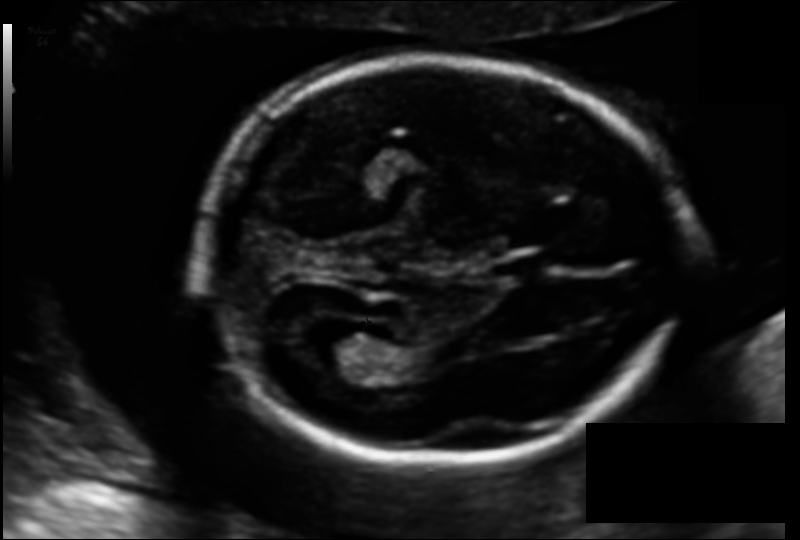
In this fetal head ultrasound, give the bounding box of the fetal head. Image width: 97.9 mm.

[198,60,687,464]